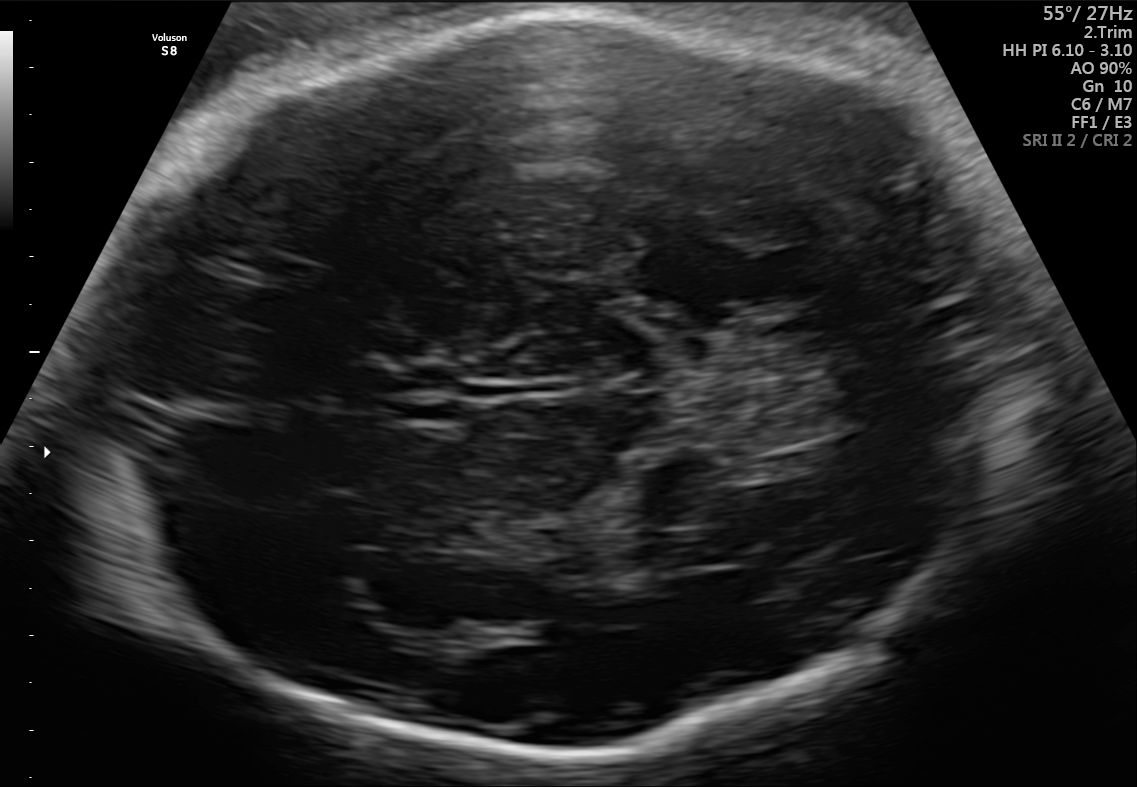
In this fetal brain, trans-thalamic plane, give bounding boxes for the head outline, cavum septum pellucidum (CSP), and lateral ventricle (LV), where visible.

Head: [91,17,1005,758]